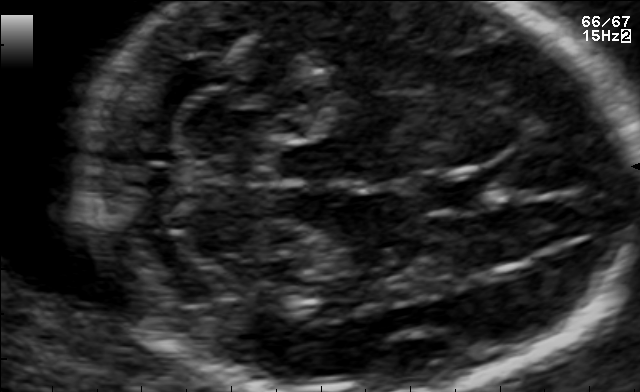
Fetal brain, trans-cerebellum plane. Give [x1,y1,x2,y2] bounding boxes for each visible structure among: fetal head, CSP, LV.

Head: [81,4,635,391]
CSP: [415,163,504,219]